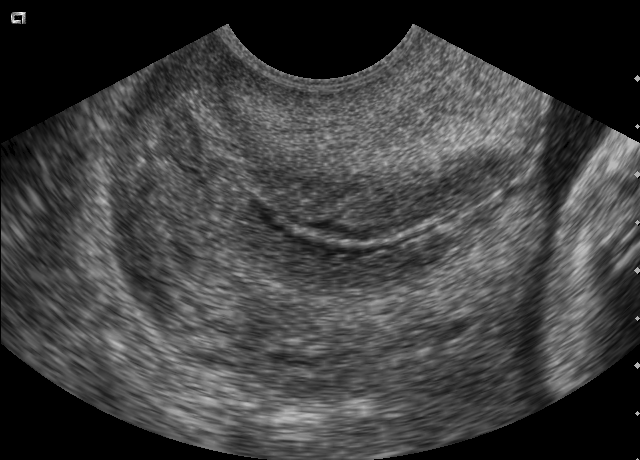
This is a 2D ultrasound frame. Does it show fetal abdomen, fetal brain, fetal femur, fetal thorax, maternal cervix, or other? If it's fetal brain and one of the three standard brain planes (trans-thalamic, trans-cerebellum, trans-ventricular), name which.

Maternal cervix